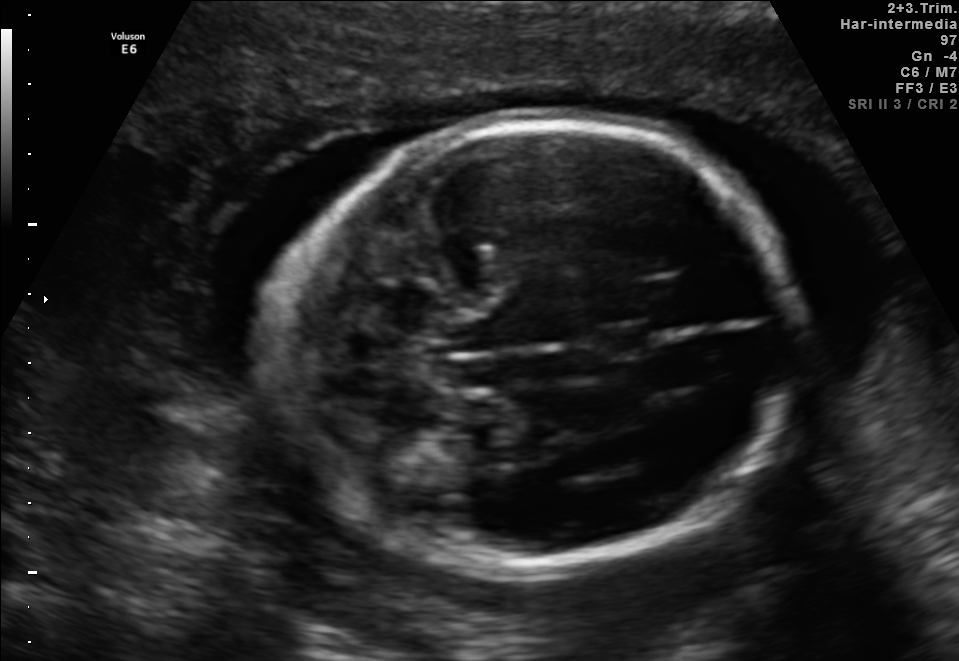
Fetal brain, trans-cerebellum plane. Locate the fetal head and, if visible, the cavum septum pellucidum (CSP) and lateral ventricle (LV). Give bounding boxes as [x1,y1,x2,y2].

Head: [275,114,790,575]
CSP: [587,320,657,364]